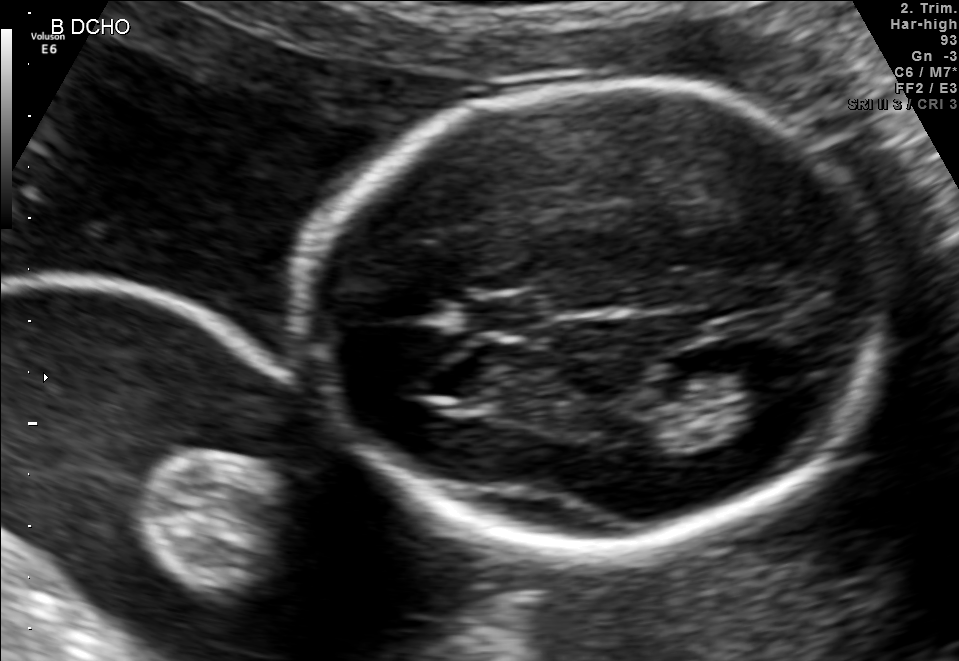
In this fetal brain, trans-thalamic plane, give the bounding box of the lateral ventricle.

[709,331,813,421]